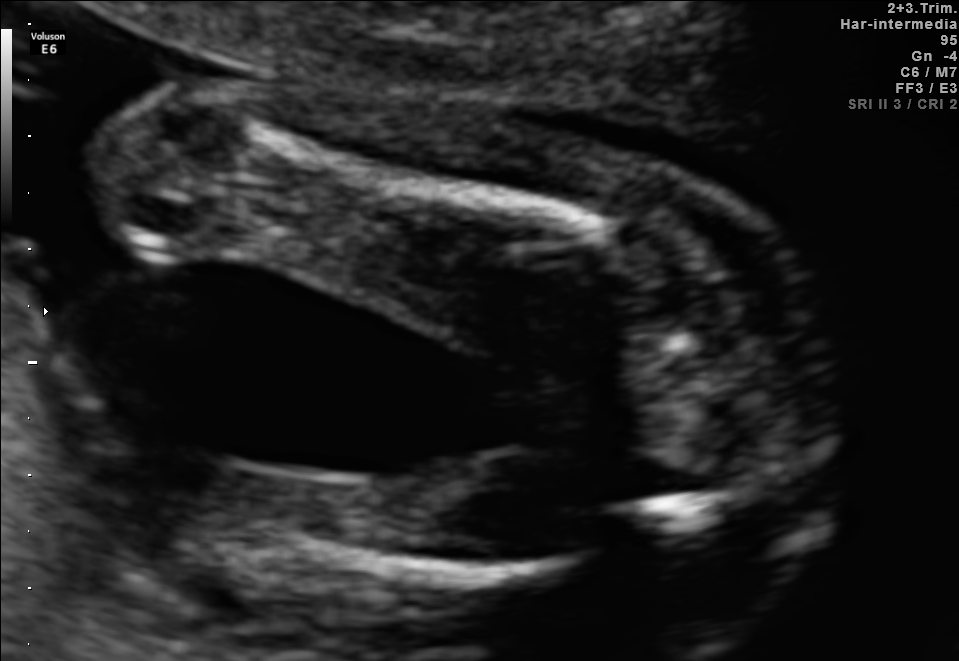
Classify this ultrasound image as one of these — fetal abdomen, fetal brain, fetal femur, fetal thorax, maternal cervix, or other. If it's fetal brain and one of the three standard brain planes (trans-thalamic, trans-cerebellum, trans-ventricular), name which.

Fetal femur